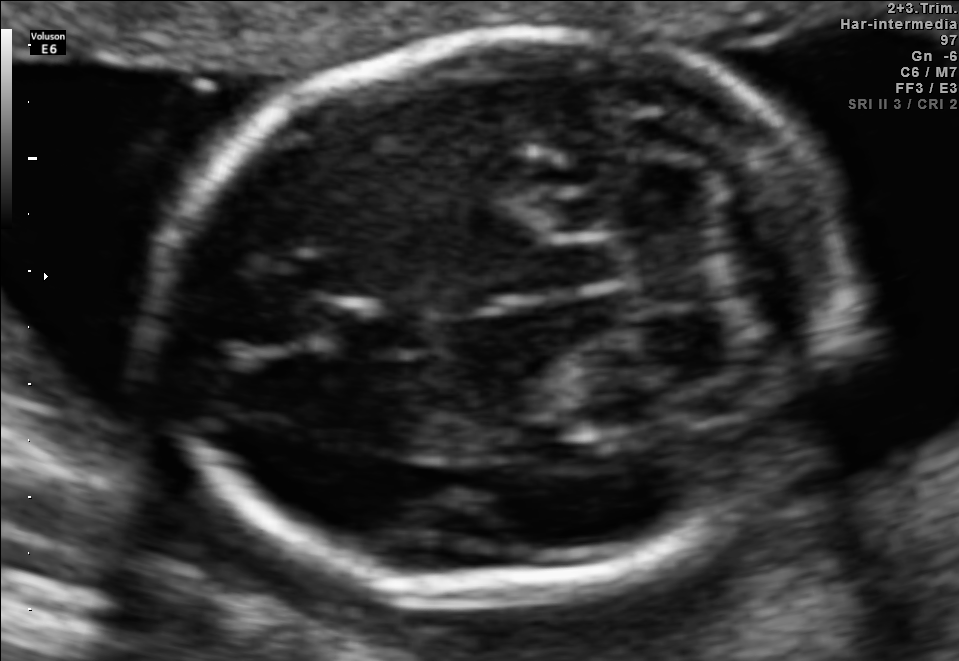
Fetal brain, trans-cerebellum plane. Locate the cavum septum pellucidum.

CSP: [325,306,430,356]